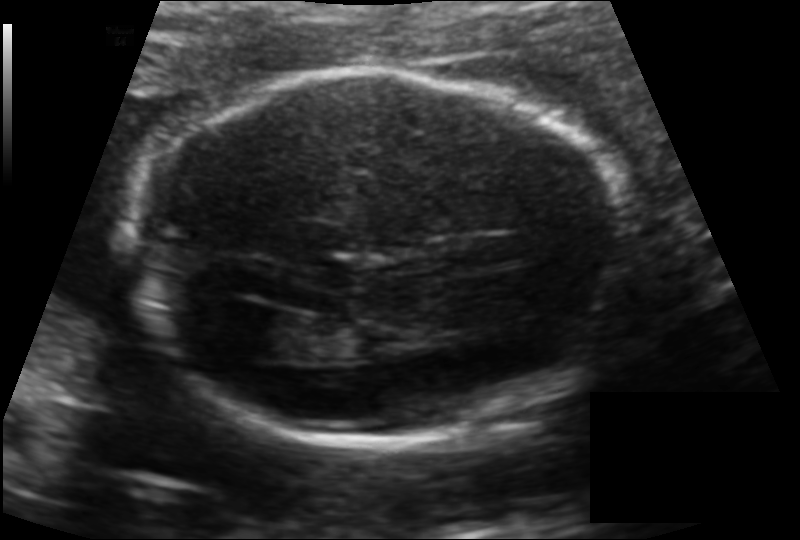
In this fetal head ultrasound, give the bounding box of the lateral ventricle. Image width: 107.1 mm.

[223,308,299,358]